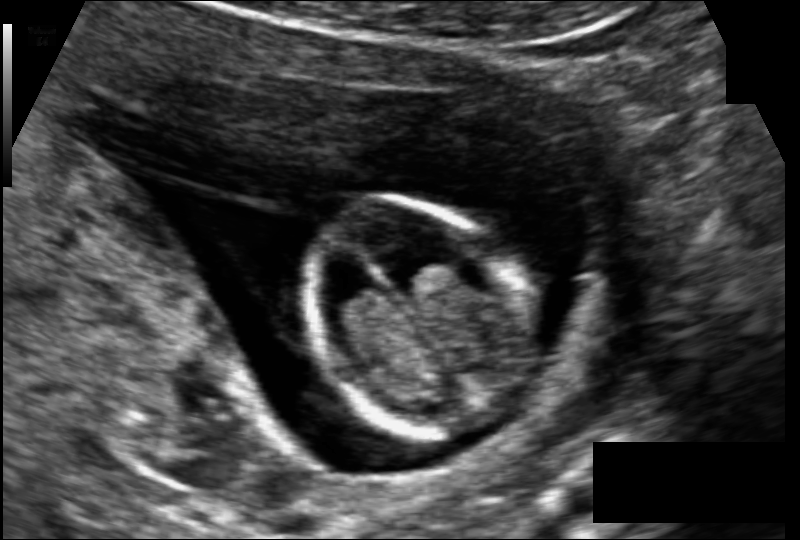
From this fetal ultrasound, estimate the head circumference (image width 81.3 mm).

Head circumference: 76.6 mm.